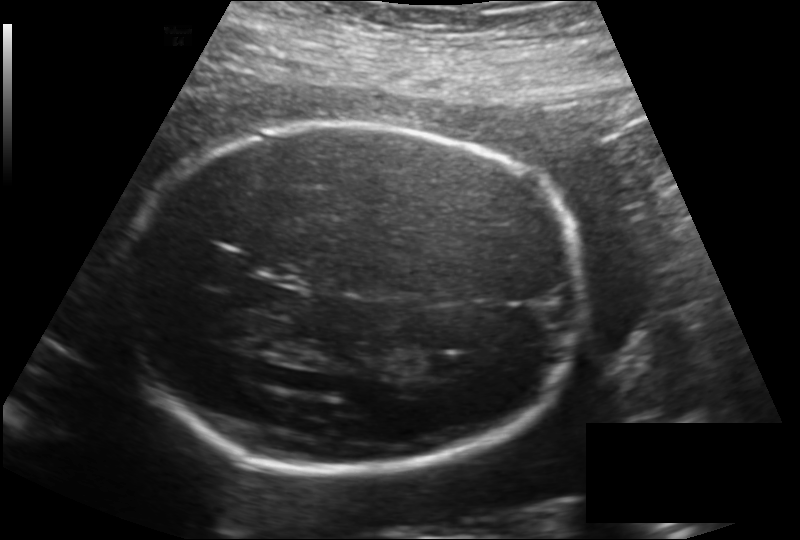
Fetal head ultrasound. Image width: 149.9 mm. Where is the fetal head?

Head bounding box: [122,125,585,475]